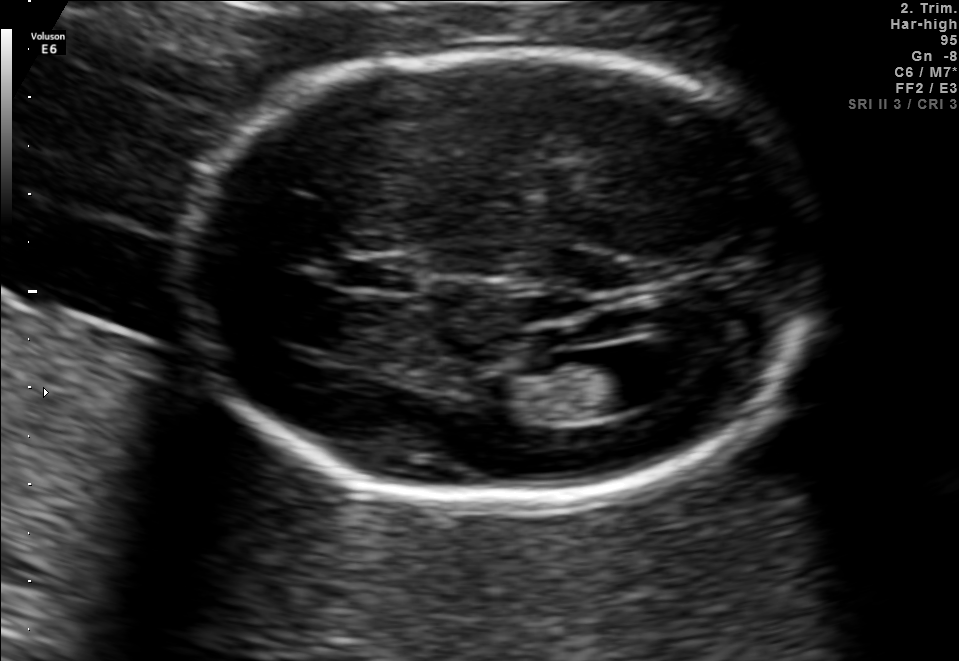
Fetal brain, trans-ventricular plane. Give [x1,y1,x2,y2] bounding boxes for each visible structure among: fetal head, CSP, LV.

Head: [174,44,823,507]
CSP: [326,251,429,300]
Lateral ventricle: [562,331,688,423]